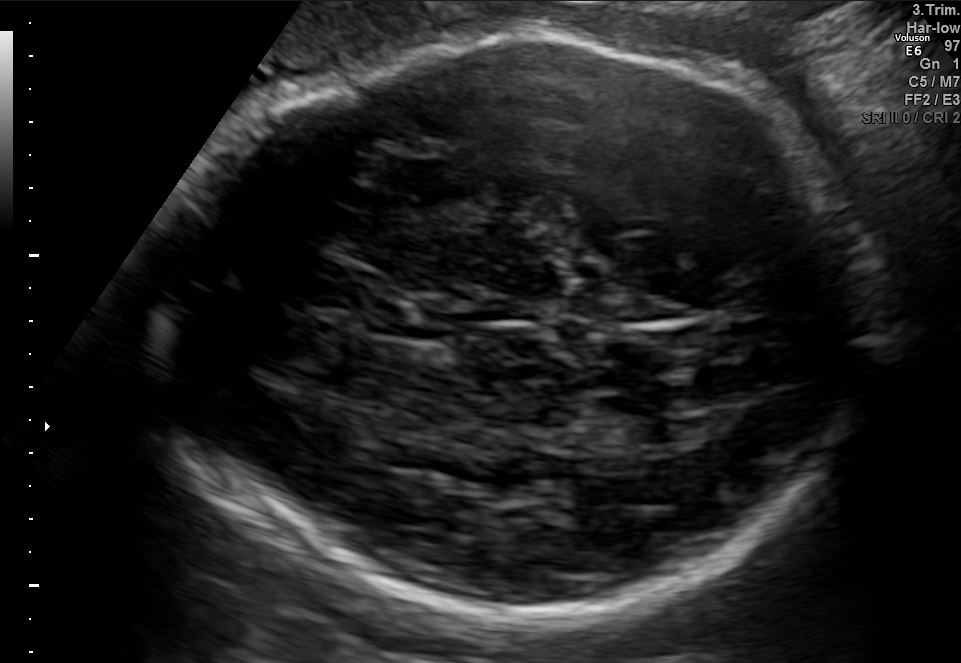
In this fetal brain, trans-thalamic plane, give bounding boxes for the head outline, cavum septum pellucidum (CSP), and lateral ventricle (LV), where visible.

Head: [150,33,875,616]